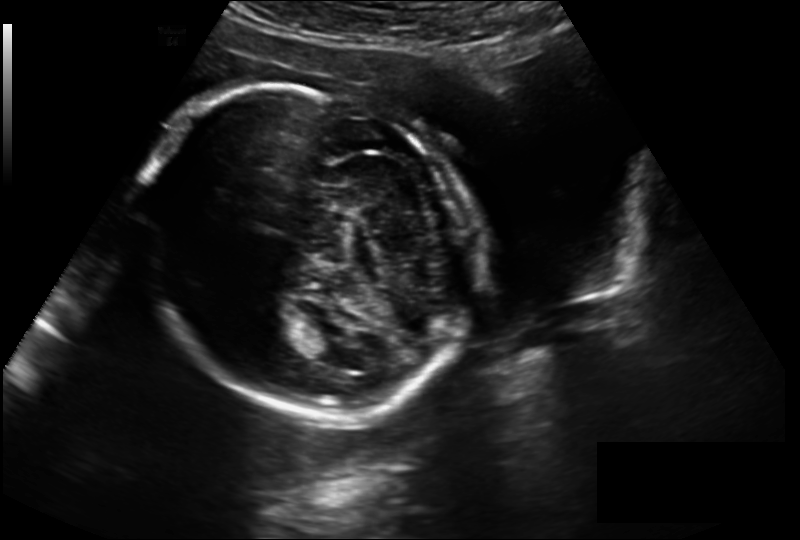
From this fetal ultrasound, estimate the head circumference (image width 168.8 mm).

Head circumference: 224.7 mm.